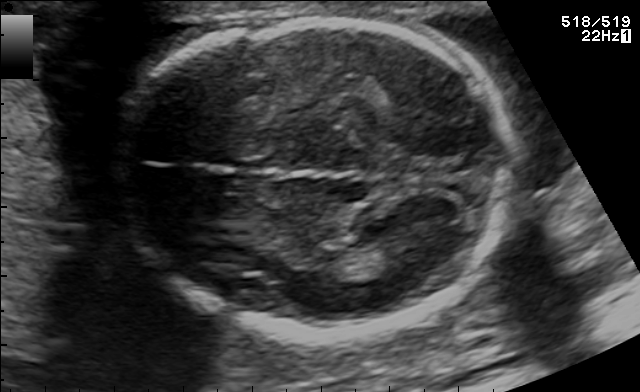
In this fetal brain, trans-thalamic plane, give the bounding box of the fetal head.

[121,17,514,335]